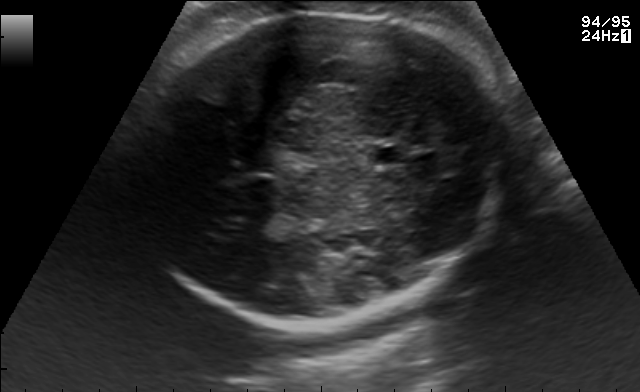
Fetal brain, trans-thalamic plane. Where is the cavum septum pellucidum?

CSP bounding box: [369,145,404,166]